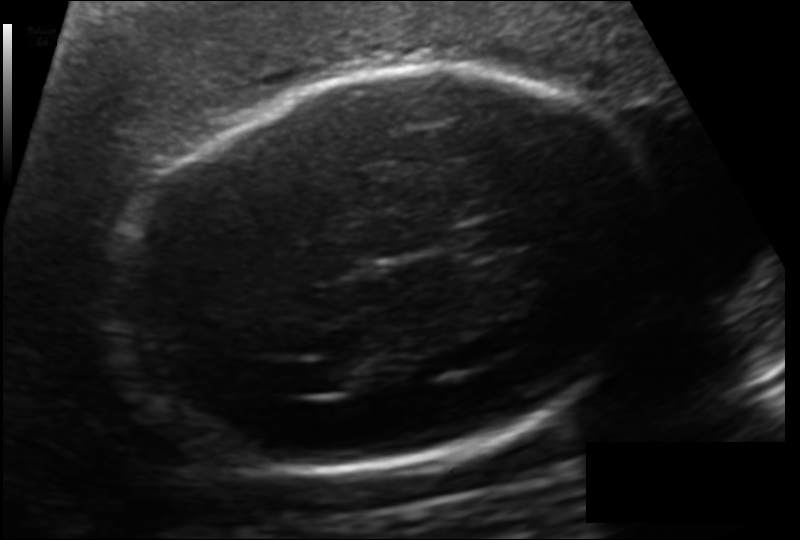
What is the fetal head circumference? Image width is 120.9 mm.

231.3 mm